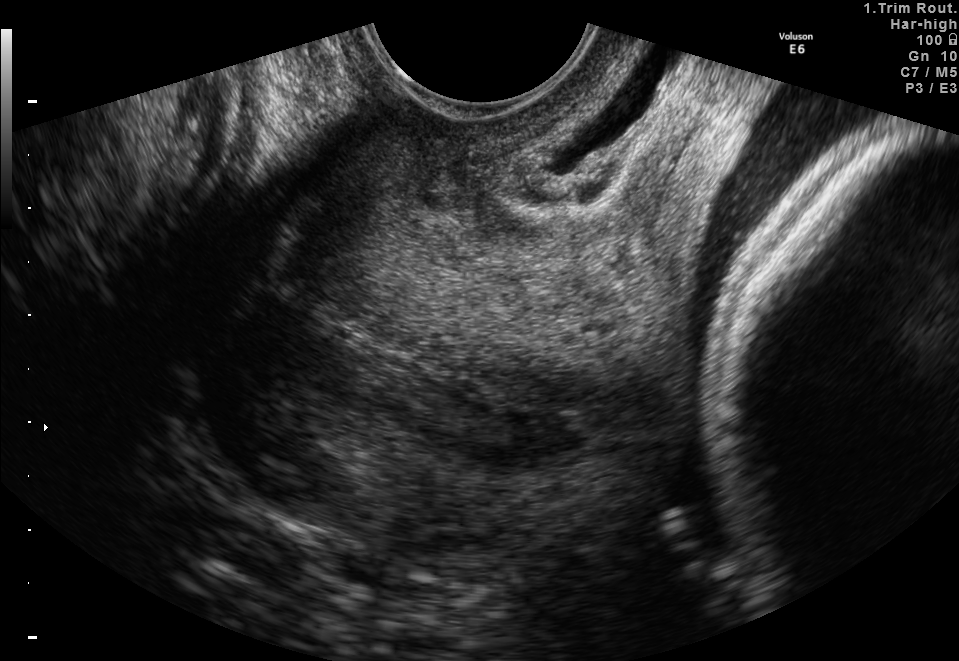
Which standard ultrasound plane is shown: fetal abdomen, fetal brain, fetal femur, fetal thorax, maternal cervix, or other? If it's fetal brain and one of the three standard brain planes (trans-thalamic, trans-cerebellum, trans-ventricular), name which.

Maternal cervix